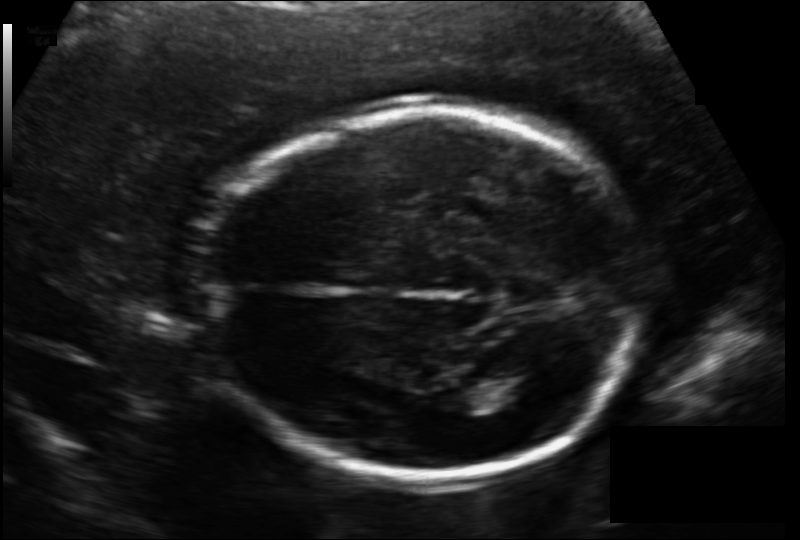
Fetal head ultrasound. Image width: 106.6 mm. Where is the lateral ventricle?

Lateral ventricle bounding box: [469,360,541,410]